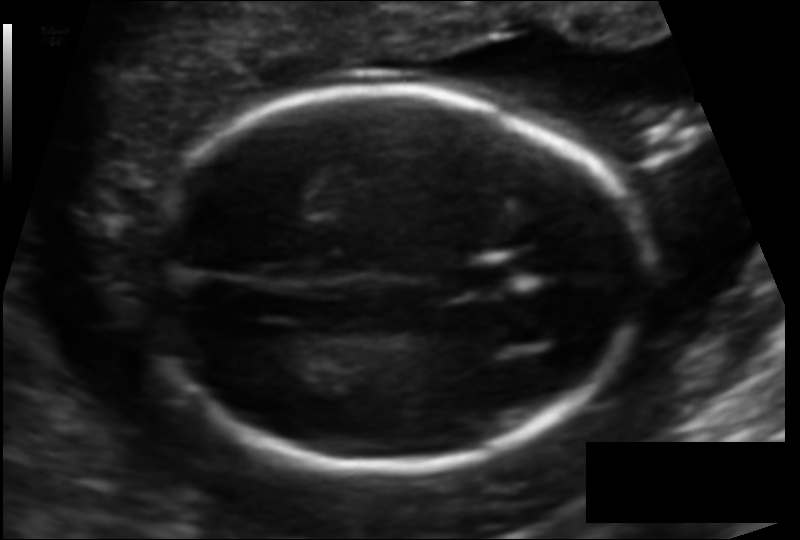
Fetal head ultrasound. Image width: 91.5 mm. Where is the fetal head?

Head bounding box: [152,88,645,470]